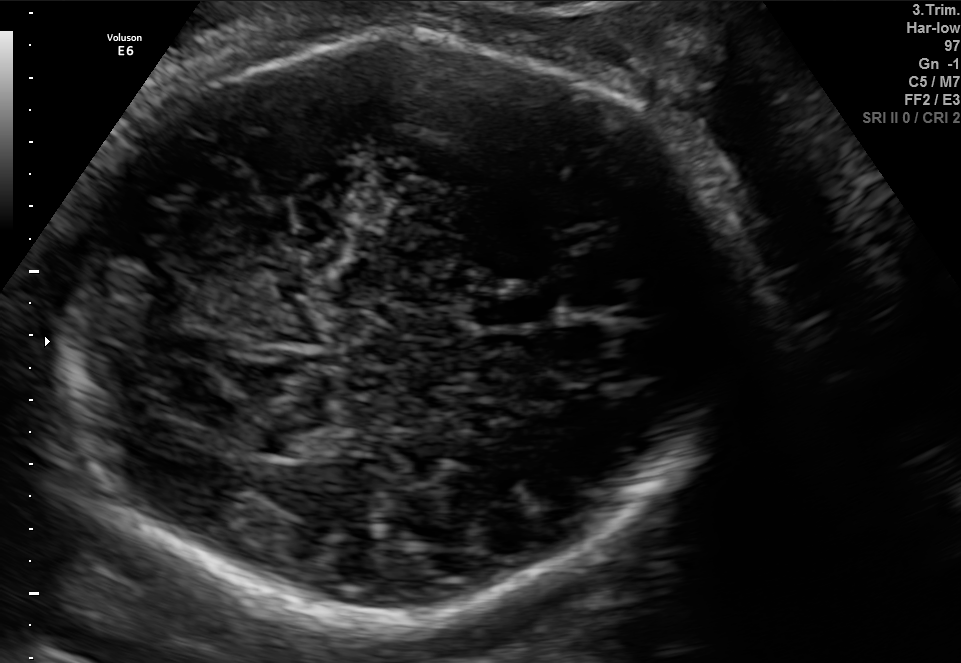
In this fetal brain, trans-cerebellum plane, give the bounding box of the fetal head.

[52,31,729,614]